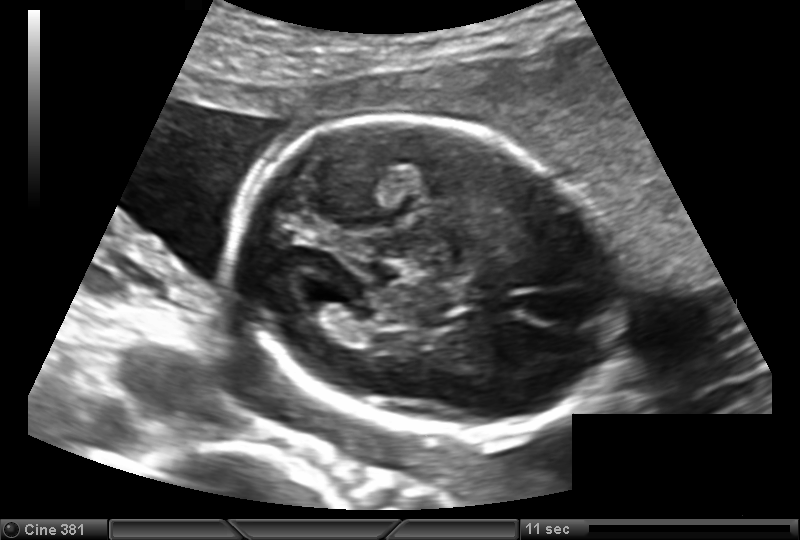
What is the fetal head circumference? Image width is 111.0 mm.

161.7 mm